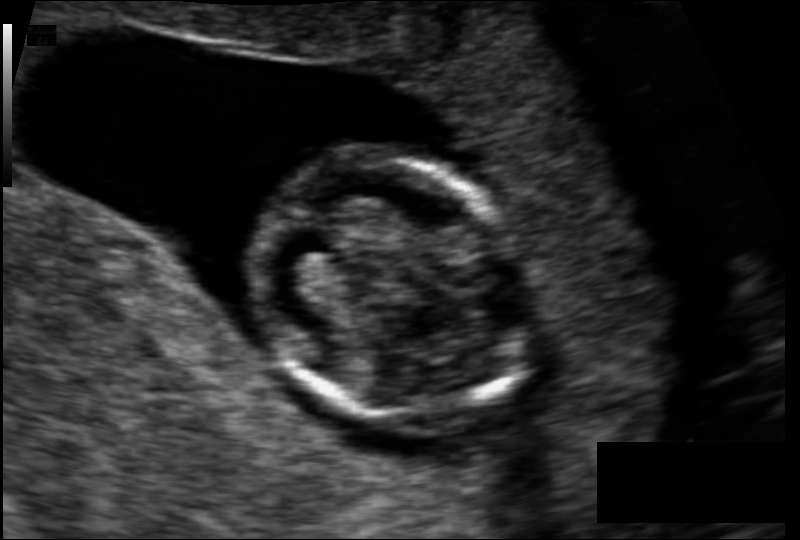
Fetal head ultrasound. Image width: 75.6 mm. Locate the fetal head.

Head: [254,153,528,423]